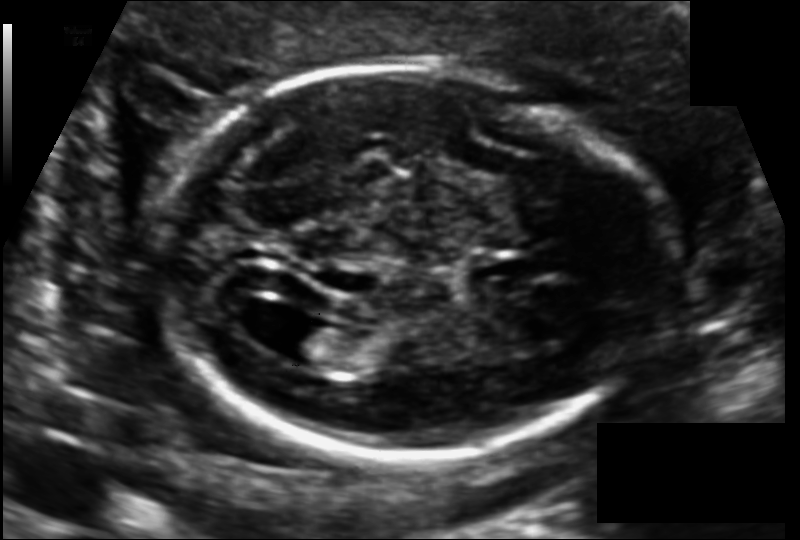
In this fetal head ultrasound, give the bounding box of the lateral ventricle. Image width: 94.6 mm.

[271,313,351,376]